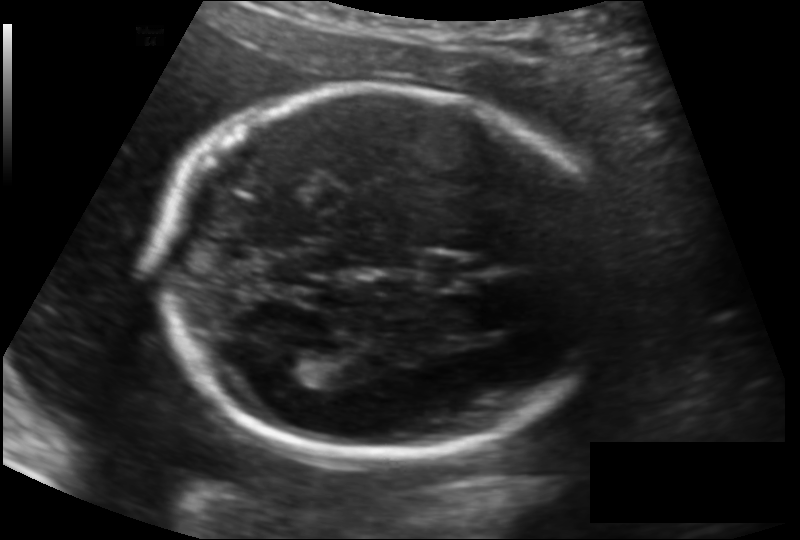
Fetal head ultrasound. Image width: 107.5 mm. Where is the fetal head?

Head bounding box: [158,87,610,458]